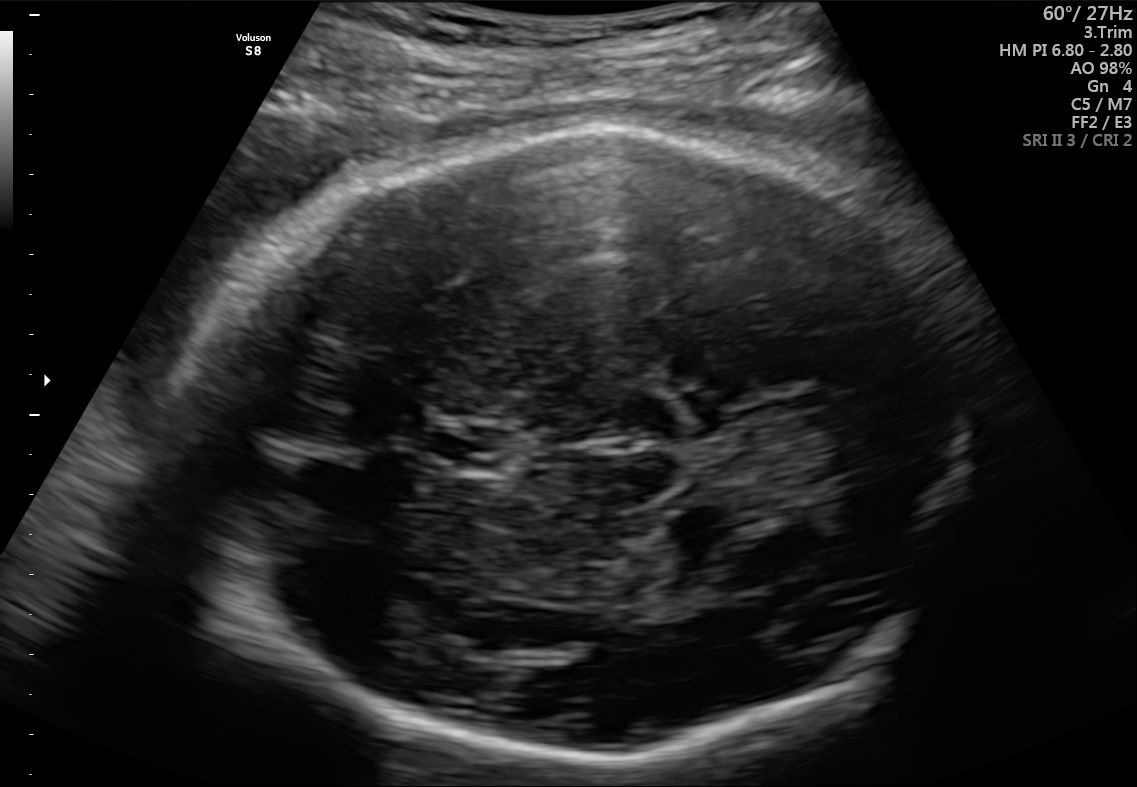
Fetal brain, trans-thalamic plane. Give [x1,y1,x2,y2] bounding boxes for each visible structure among: fetal head, CSP, LV.

Head: [192,126,971,768]
CSP: [425,422,511,474]